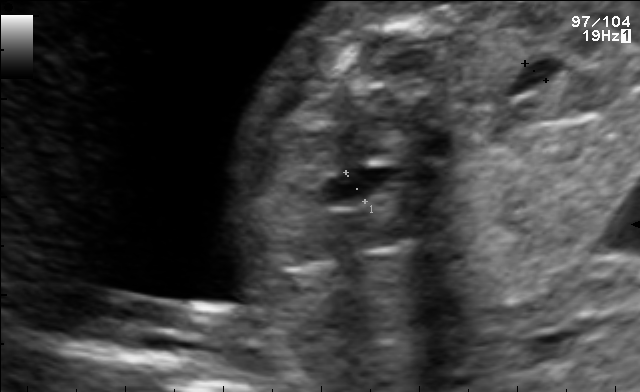
Which standard ultrasound plane is shown: fetal abdomen, fetal brain, fetal femur, fetal thorax, maternal cervix, or other? If it's fetal brain and one of the three standard brain planes (trans-thalamic, trans-cerebellum, trans-ventricular), name which.

Other